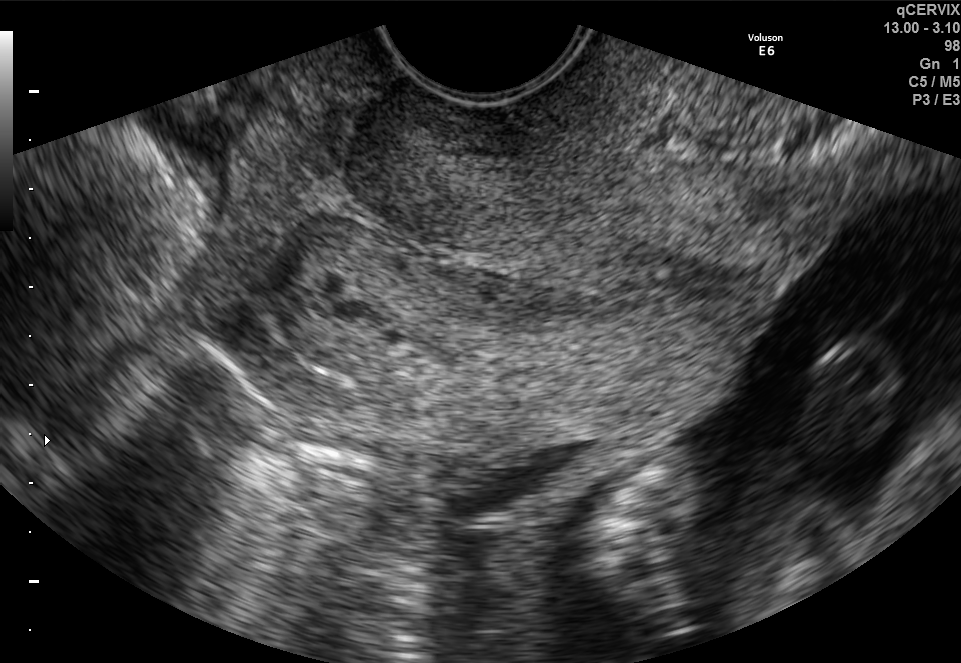
Identify the standard plane in this ultrasound image: fetal abdomen, fetal brain, fetal femur, fetal thorax, maternal cervix, or other. If it's fetal brain and one of the three standard brain planes (trans-thalamic, trans-cerebellum, trans-ventricular), name which.

Maternal cervix